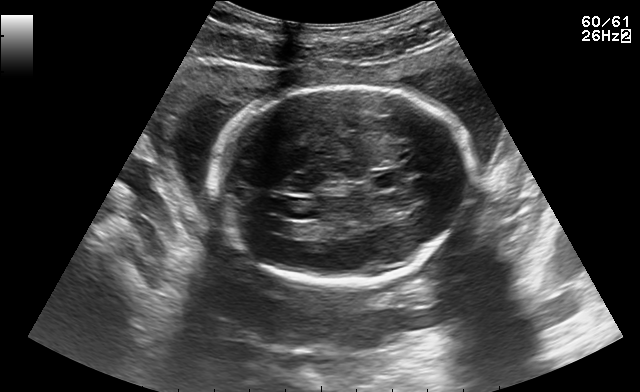
Fetal brain, trans-ventricular plane. Give [x1,y1,x2,y2] bounding boxes for each visible structure among: fetal head, CSP, LV.

Head: [205,84,472,286]
CSP: [373,172,397,190]
Lateral ventricle: [263,217,290,234]